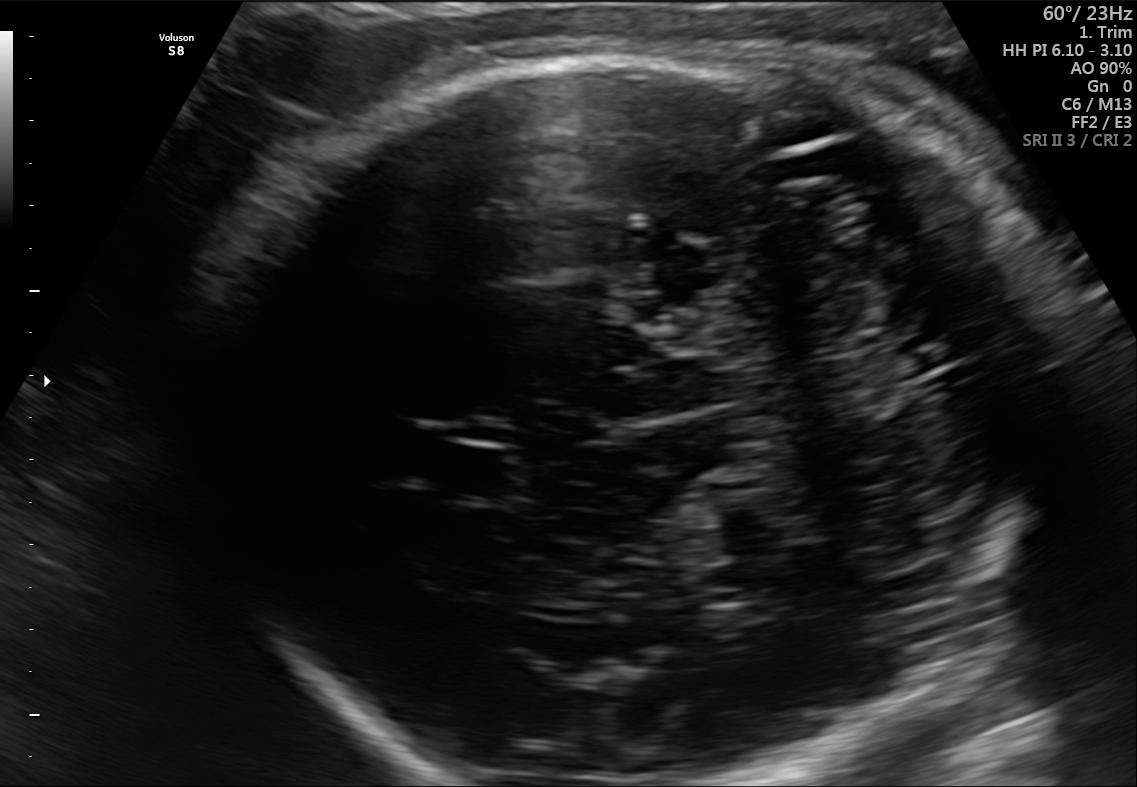
Fetal brain, trans-cerebellum plane. Where is the cavum septum pellucidum?

CSP bounding box: [418,432,531,512]